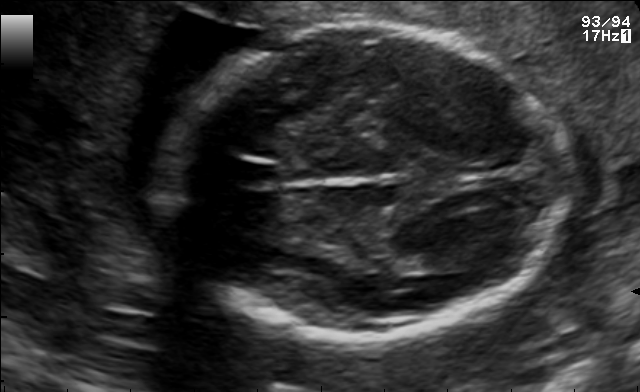
Fetal brain, trans-thalamic plane. Where is the fetal head?

Head bounding box: [155,27,567,339]